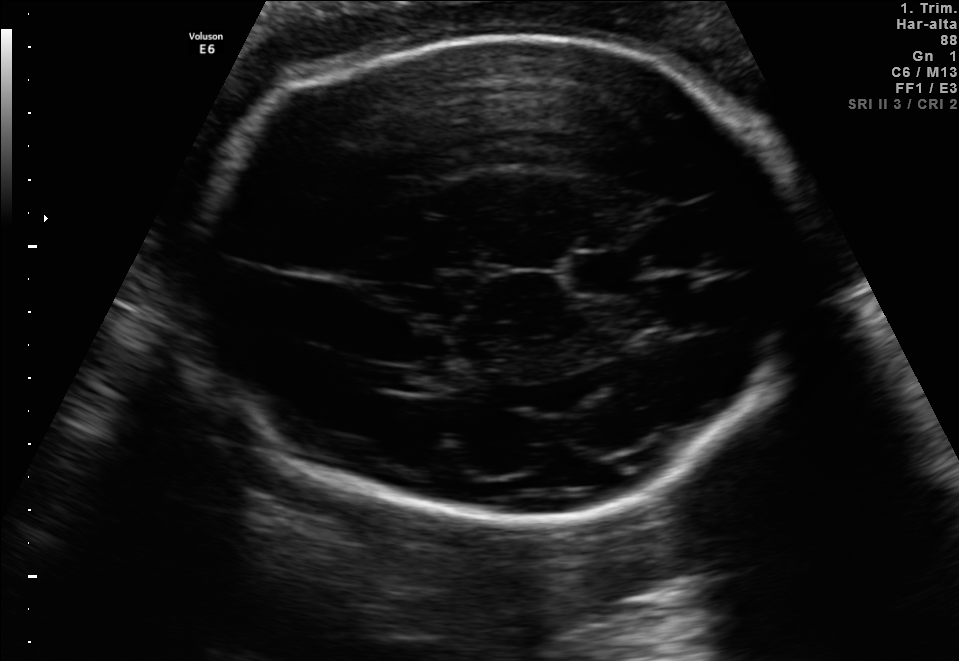
Fetal brain, trans-thalamic plane. Where is the cavum septum pellucidum?

CSP bounding box: [574,254,638,292]